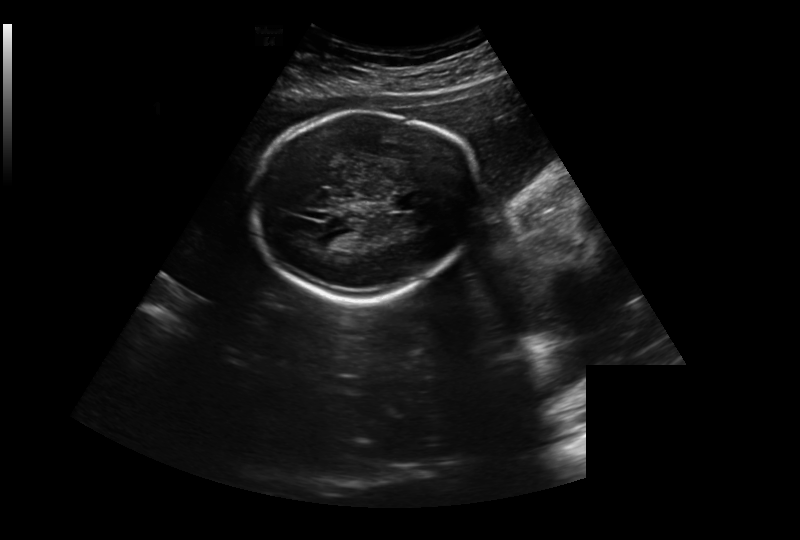
Fetal head ultrasound. Image width: 260.8 mm. Locate the cavum septum pellucidum.

CSP: [390,192,425,212]